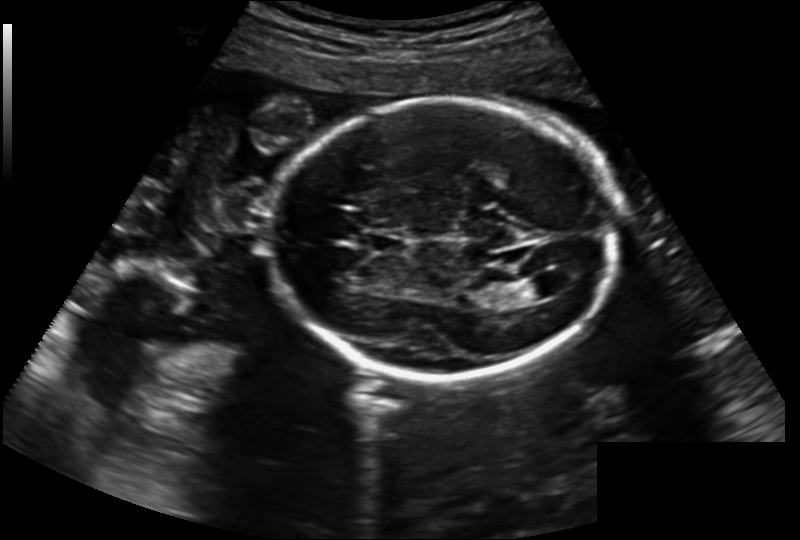
Fetal head ultrasound. Image width: 161.7 mm. Locate the lateral ventricle.

Lateral ventricle: [519,272,561,304]